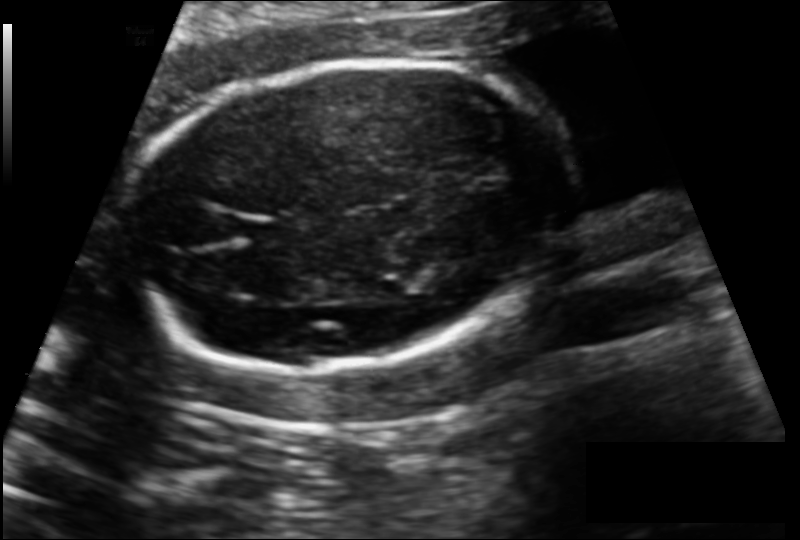
Fetal head ultrasound. Image width: 111.1 mm. Locate the fetal head.

Head: [124,59,569,370]